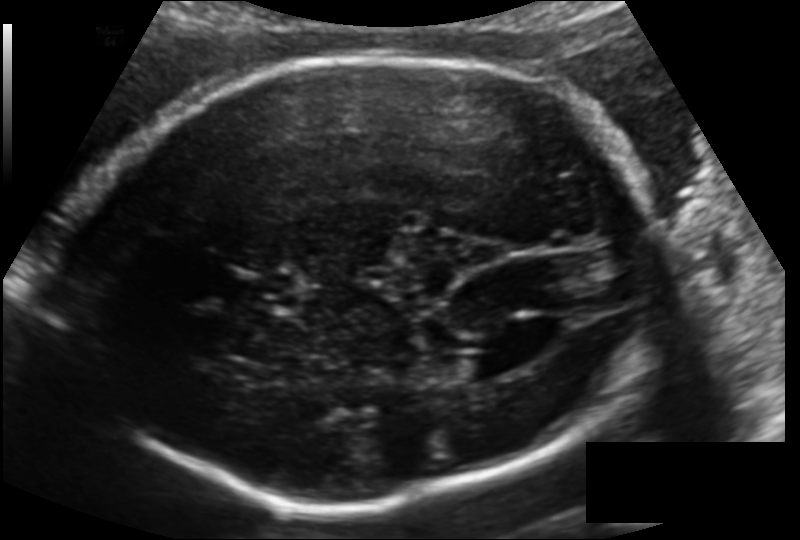
Measure the fetal head circumference shown in this ultrasound image. Image width: 118.6 mm.

Head circumference: 247.8 mm.